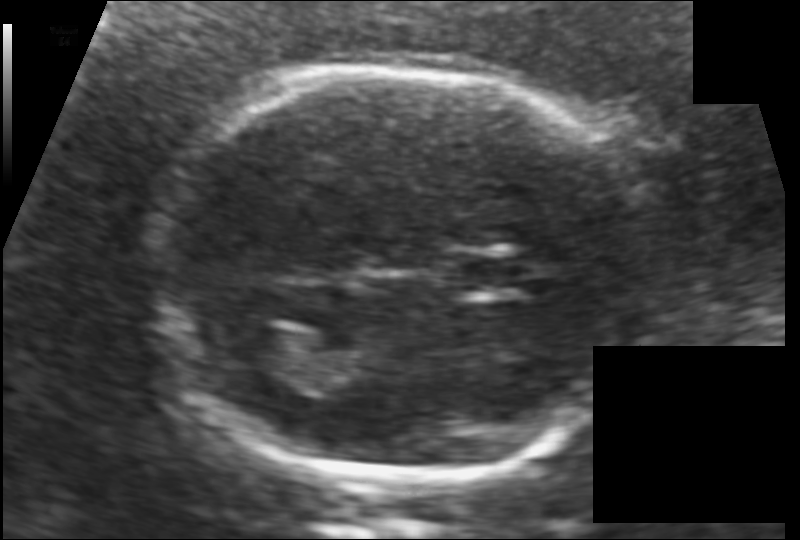
Fetal head ultrasound. Image width: 94.0 mm. Give [x1,y1,x2,y2] bounding boxes for each visible structure among: fetal head, CSP, LV.

Head: [153,65,646,486]
CSP: [453,254,522,295]
Lateral ventricle: [220,315,300,376]